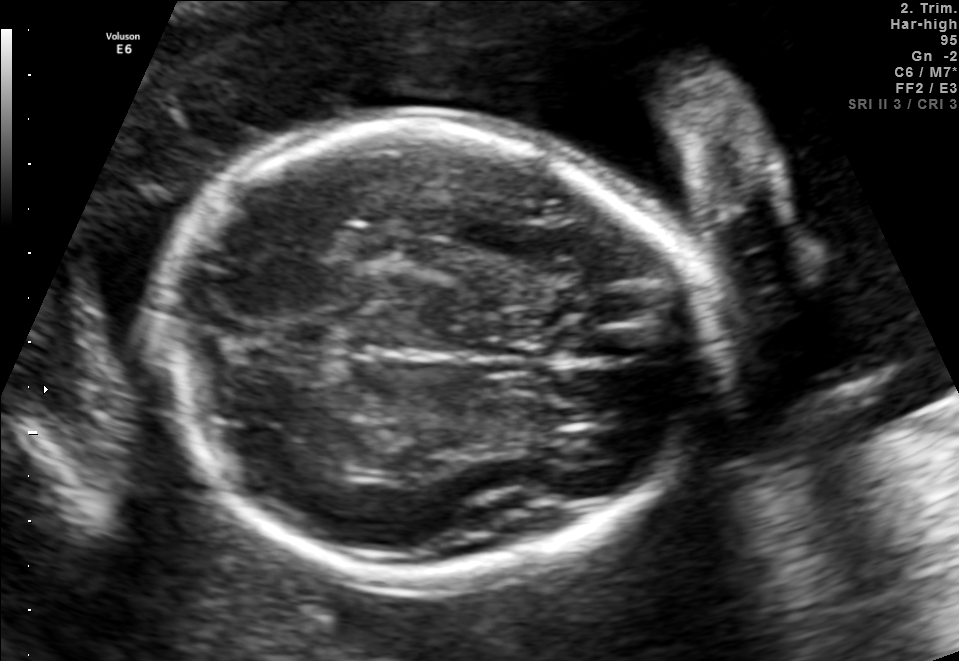
Identify the standard plane in this ultrasound image: fetal abdomen, fetal brain, fetal femur, fetal thorax, maternal cervix, or other. If it's fetal brain and one of the three standard brain planes (trans-thalamic, trans-cerebellum, trans-ventricular), name which.

Fetal brain (trans-thalamic plane)